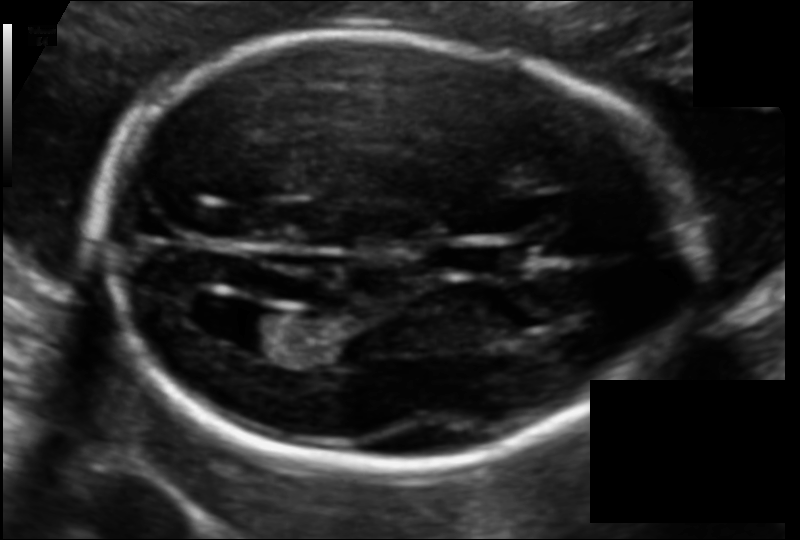
In this fetal head ultrasound, give the bounding box of the fetal head. Image width: 86.6 mm.

[98,33,691,471]